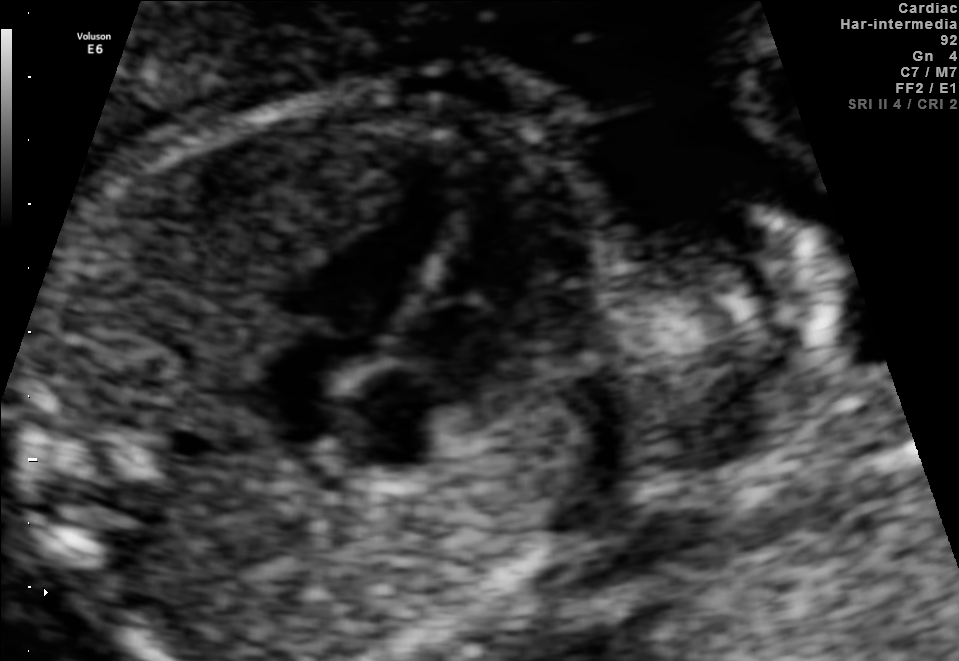
Identify the standard plane in this ultrasound image: fetal abdomen, fetal brain, fetal femur, fetal thorax, maternal cervix, or other. If it's fetal brain and one of the three standard brain planes (trans-thalamic, trans-cerebellum, trans-ventricular), name which.

Fetal thorax